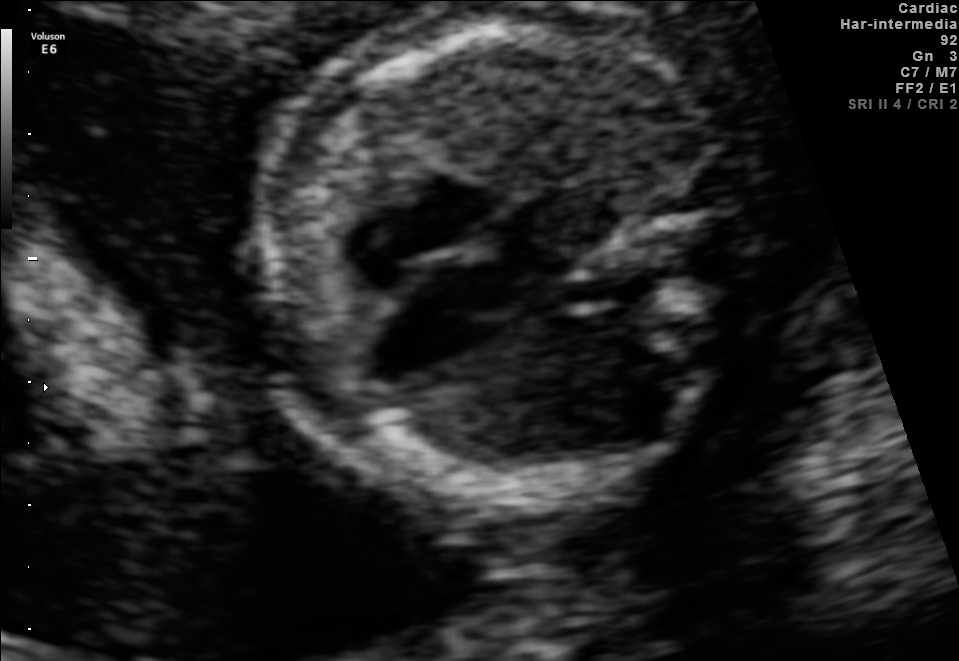
This is a 2D ultrasound frame. Does it show fetal abdomen, fetal brain, fetal femur, fetal thorax, maternal cervix, or other? If it's fetal brain and one of the three standard brain planes (trans-thalamic, trans-cerebellum, trans-ventricular), name which.

Fetal thorax